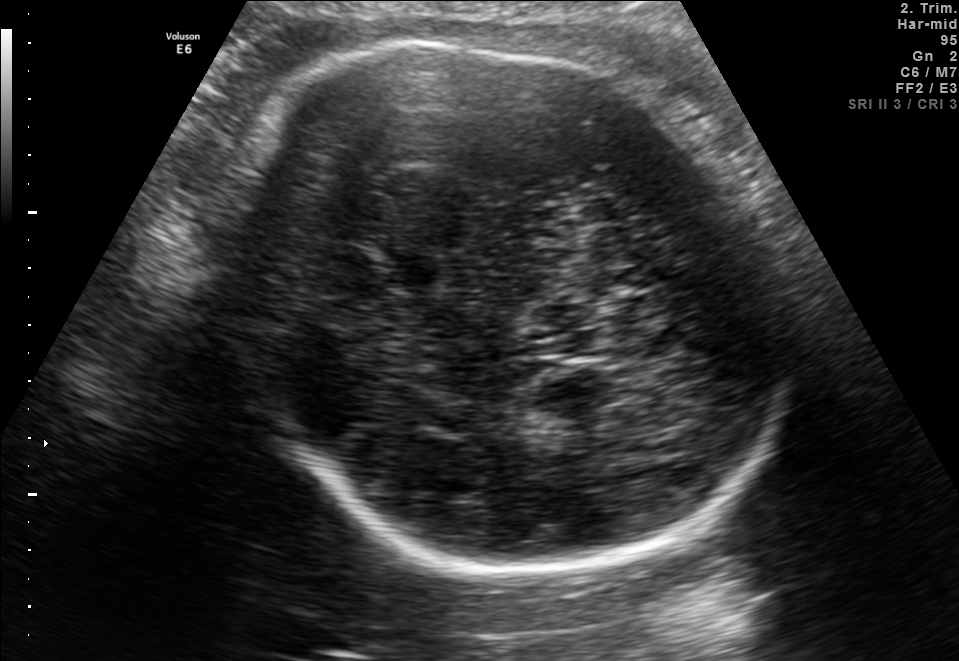
Fetal brain, trans-thalamic plane. Locate the cavum septum pellucidum.

CSP: [370,242,450,296]